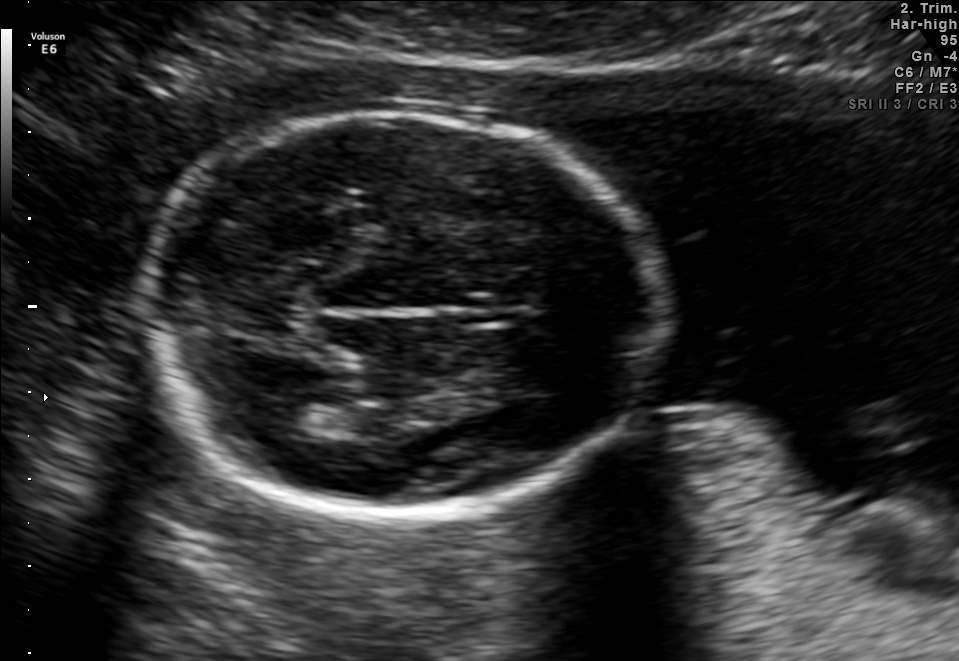
Fetal brain, trans-thalamic plane. Where is the fetal head?

Head bounding box: [133,110,662,517]